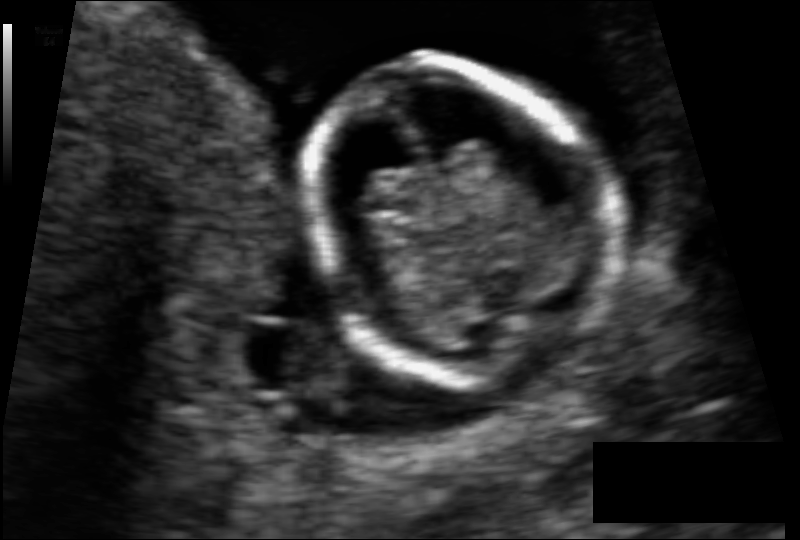
In this fetal head ultrasound, give bounding boxes for the head outline, cavum septum pellucidum (CSP), and lateral ventricle (LV), where visible. Image width: 58.7 mm.

Head: [306,57,617,386]